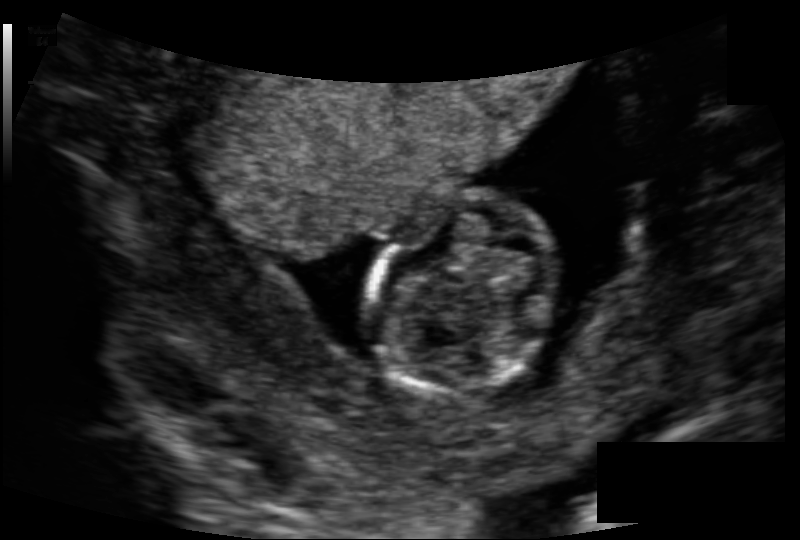
Measure the fetal head circumference shown in this ultrasound image. Image width: 94.4 mm.

Head circumference: 75.4 mm.